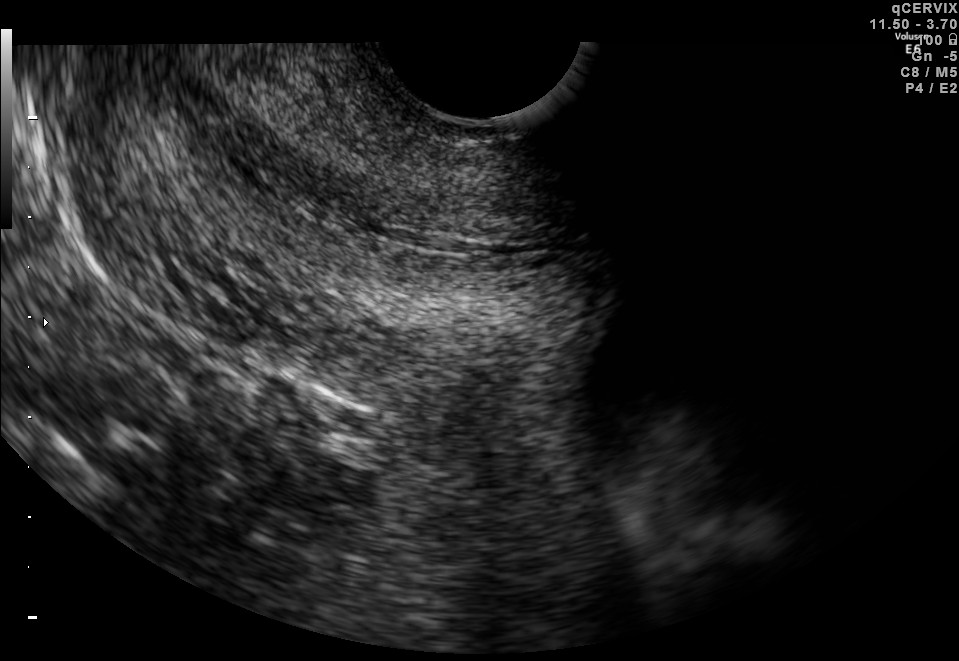
Classify this ultrasound image as one of these — fetal abdomen, fetal brain, fetal femur, fetal thorax, maternal cervix, or other. If it's fetal brain and one of the three standard brain planes (trans-thalamic, trans-cerebellum, trans-ventricular), name which.

Maternal cervix